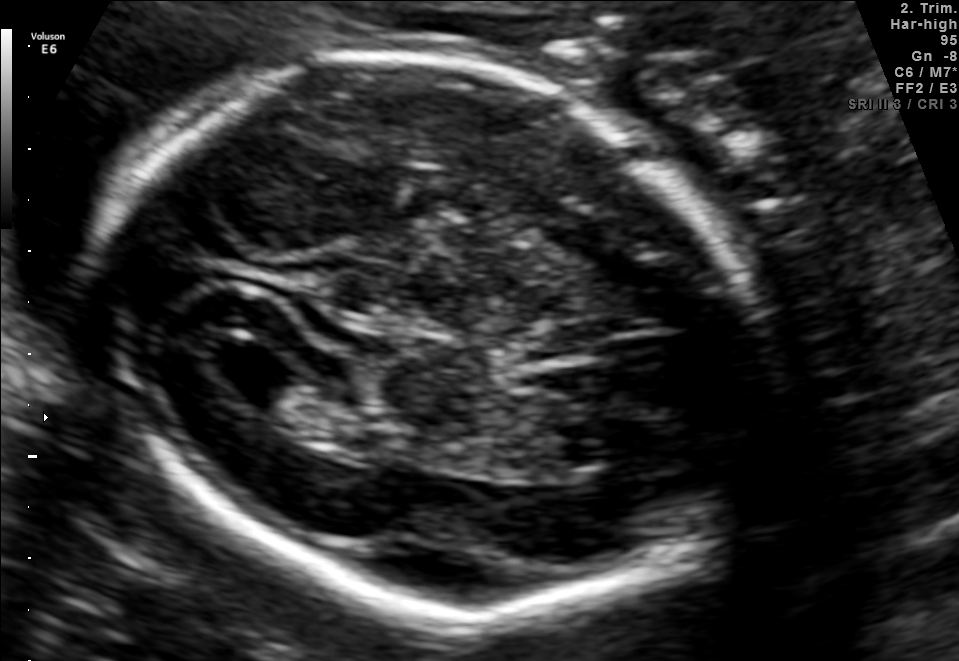
In this fetal brain, trans-ventricular plane, give bounding boxes for the head outline, cavum septum pellucidum (CSP), and lateral ventricle (LV), where visible.

Head: [71,37,788,634]
Lateral ventricle: [200,320,306,420]